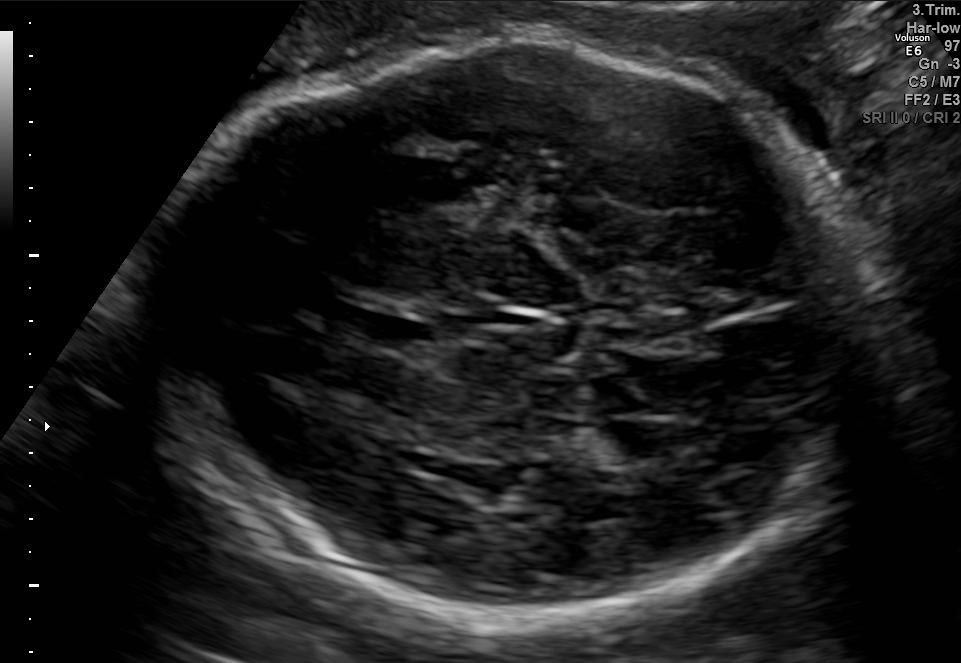
Fetal brain, trans-ventricular plane. Where is the fetal head?

Head bounding box: [148,38,887,625]